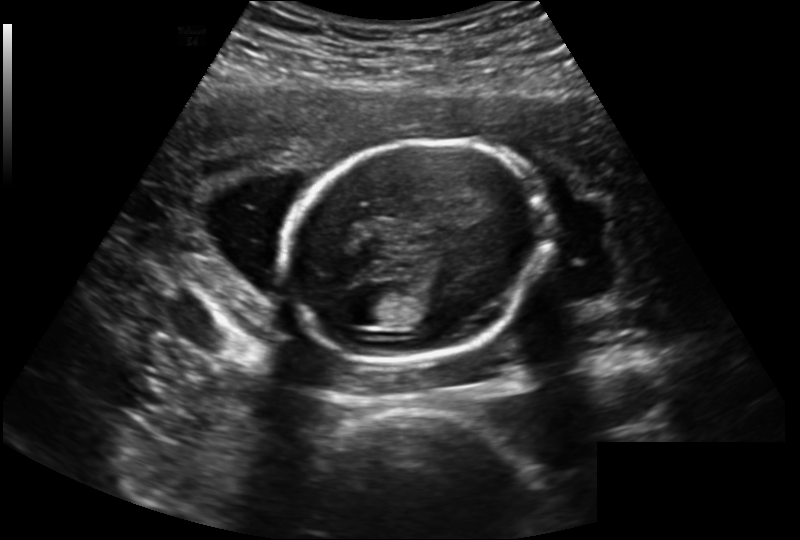
Estimate the fetal head circumference from this 2D ultrasound. Image width: 161.7 mm.

Head circumference: 160.0 mm.